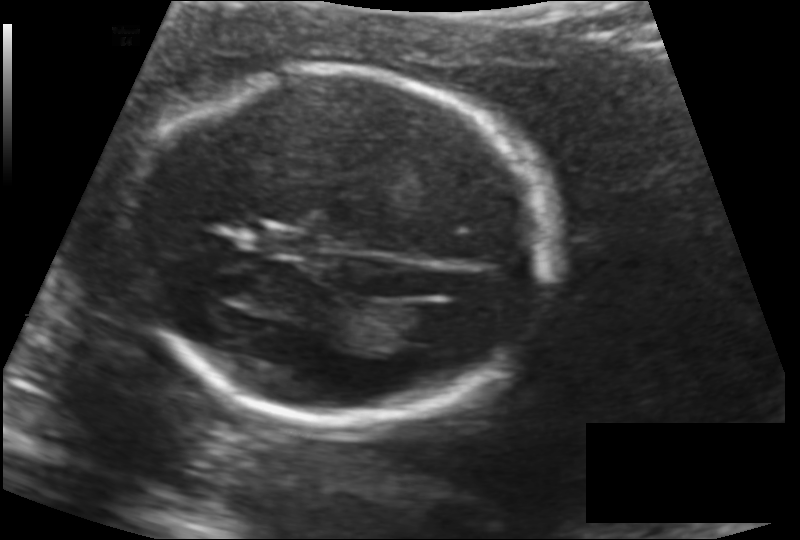
Fetal head ultrasound. Image width: 105.6 mm. Locate the cavum septum pellucidum.

CSP: [265,231,310,256]